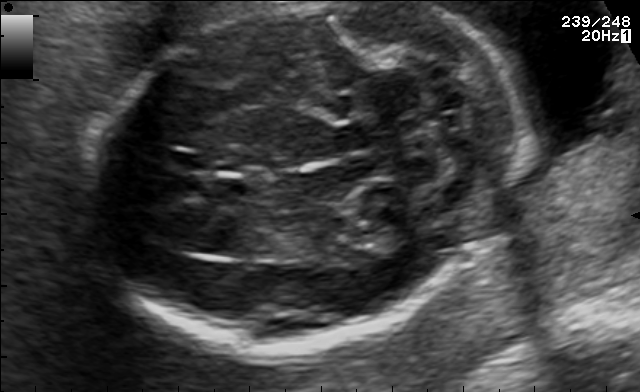
In this fetal brain, trans-cerebellum plane, give bounding boxes for the head outline, cavum septum pellucidum (CSP), and lateral ventricle (LV), where visible.

Head: [88,2,505,352]